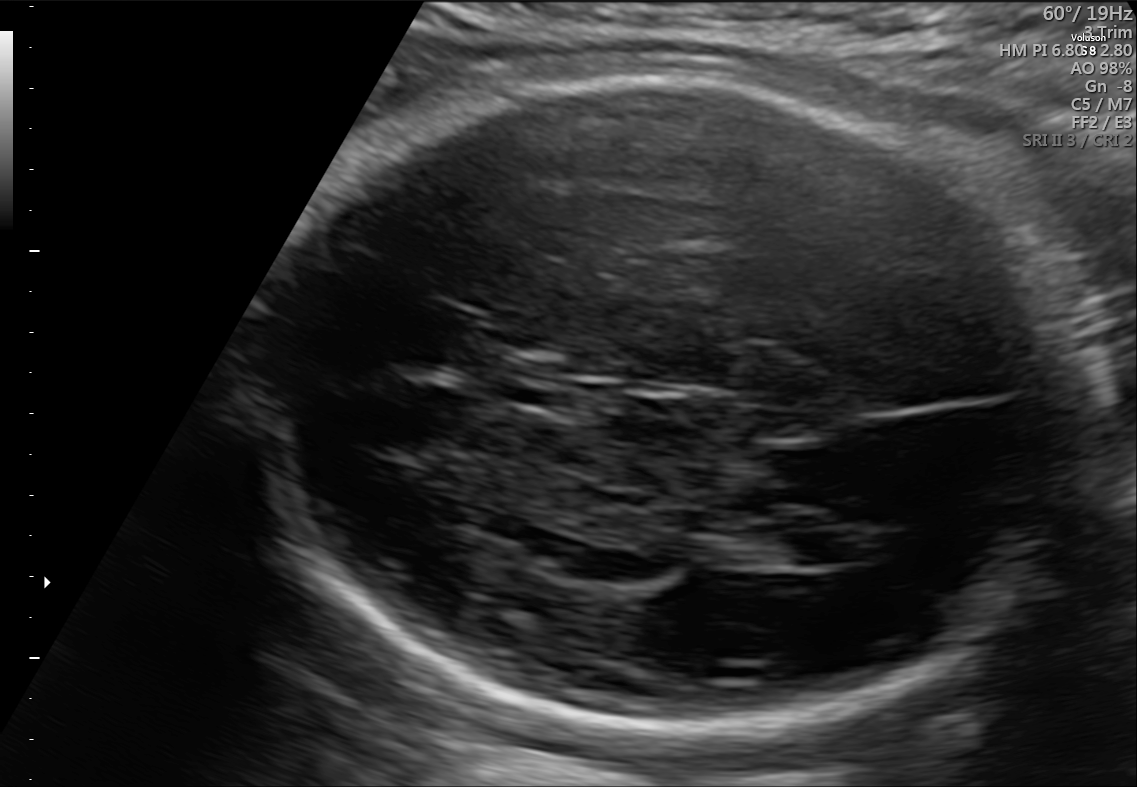
Fetal brain, trans-ventricular plane. Where is the fetal head?

Head bounding box: [253,54,1107,748]